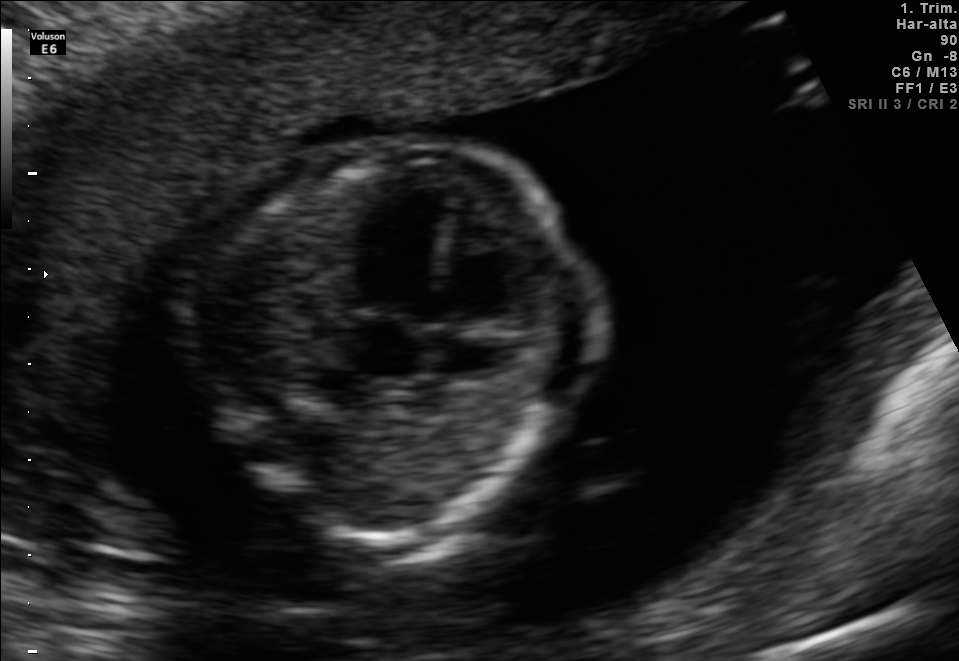
Classify this ultrasound image as one of these — fetal abdomen, fetal brain, fetal femur, fetal thorax, maternal cervix, or other. If it's fetal brain and one of the three standard brain planes (trans-thalamic, trans-cerebellum, trans-ventricular), name which.

Fetal thorax